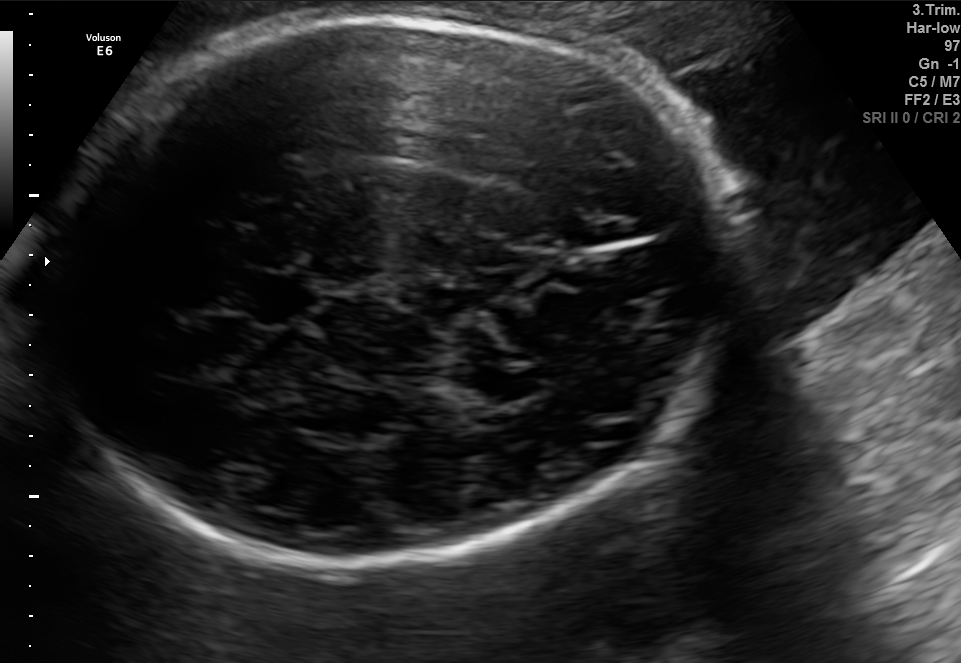
Fetal brain, trans-thalamic plane. Where is the fetal head?

Head bounding box: [46,16,731,567]